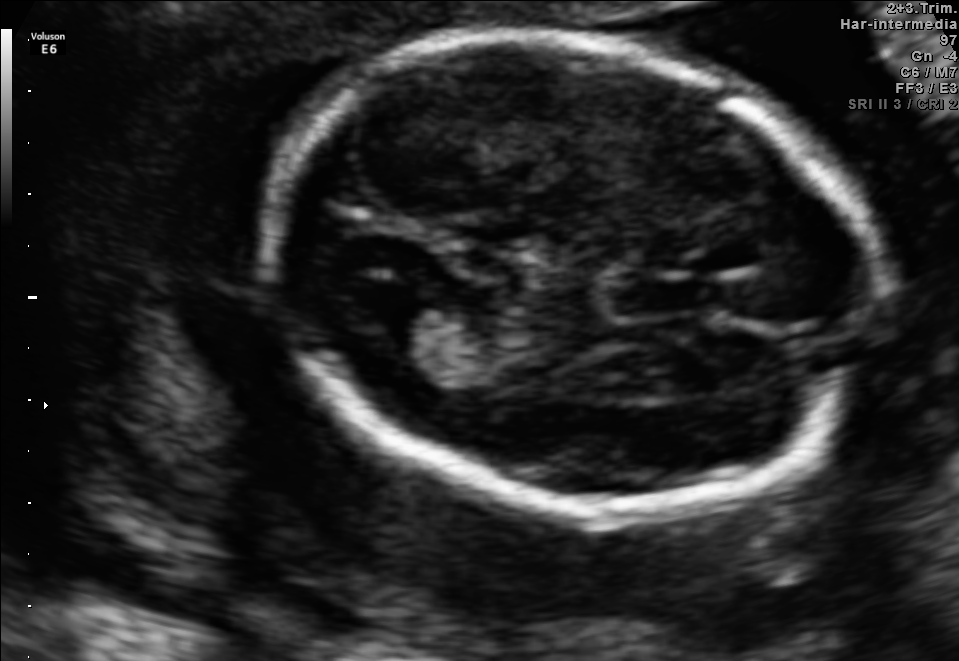
In this fetal brain, trans-ventricular plane, give bounding boxes for the head outline, cavum septum pellucidum (CSP), and lateral ventricle (LV), where visible.

Head: [251,23,888,528]